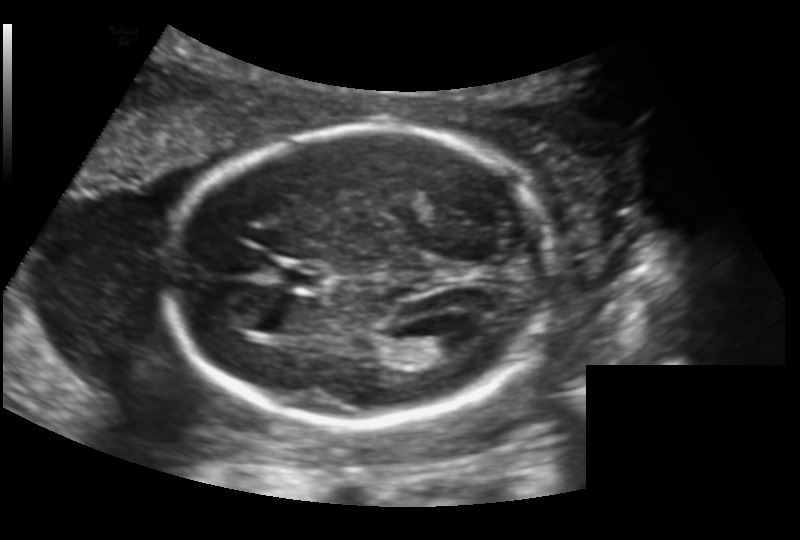
Measure the fetal head circumference shown in this ultrasound image. Image width: 125.0 mm.

Head circumference: 175.8 mm.